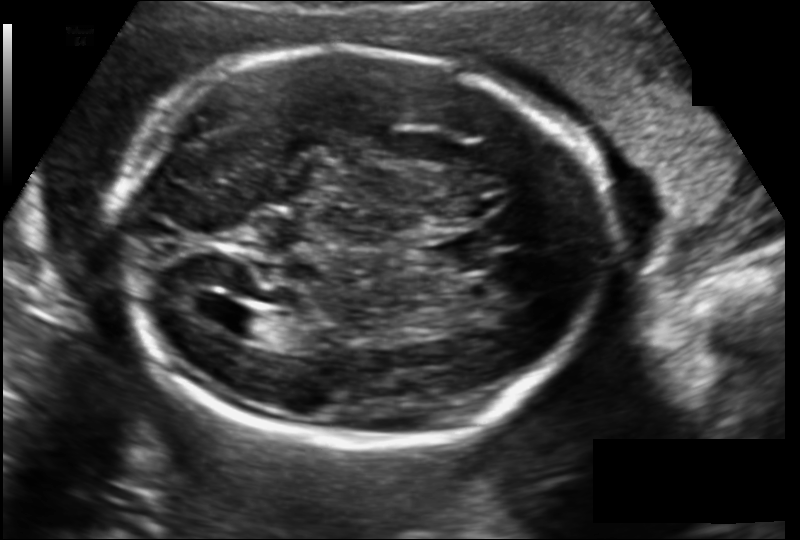
Estimate the fetal head circumference from this 2D ultrasound. Image width: 119.2 mm.

Head circumference: 214.0 mm.